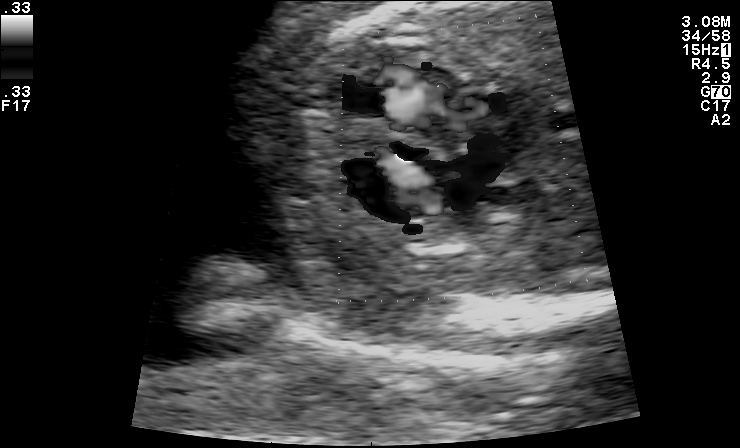
This is a 2D ultrasound frame. Does it show fetal abdomen, fetal brain, fetal femur, fetal thorax, maternal cervix, or other? If it's fetal brain and one of the three standard brain planes (trans-thalamic, trans-cerebellum, trans-ventricular), name which.

Other